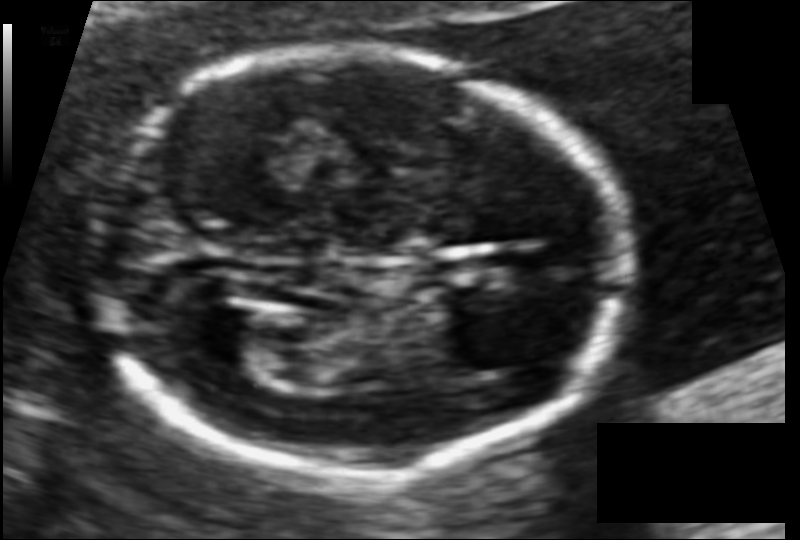
In this fetal head ultrasound, give the bounding box of the lateral ventricle. Image width: 69.9 mm.

[180,298,276,373]